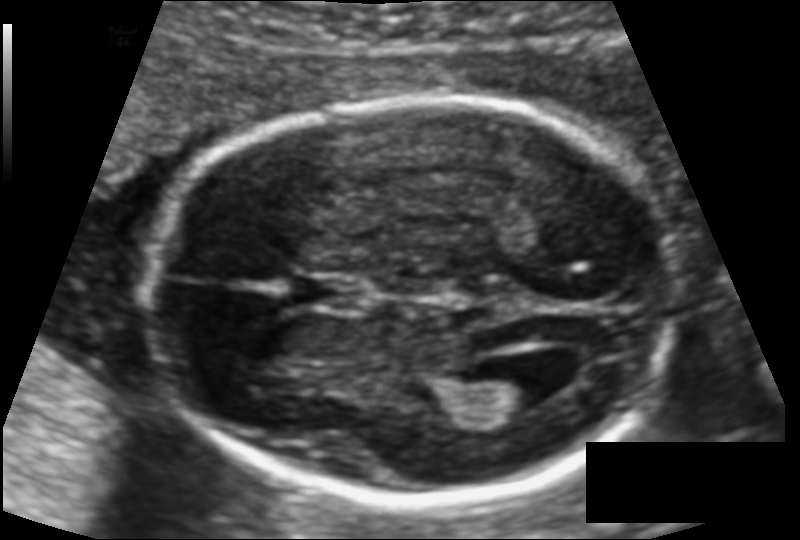
Fetal head ultrasound. Image width: 90.3 mm. Where is the fetal head?

Head bounding box: [148,96,679,498]